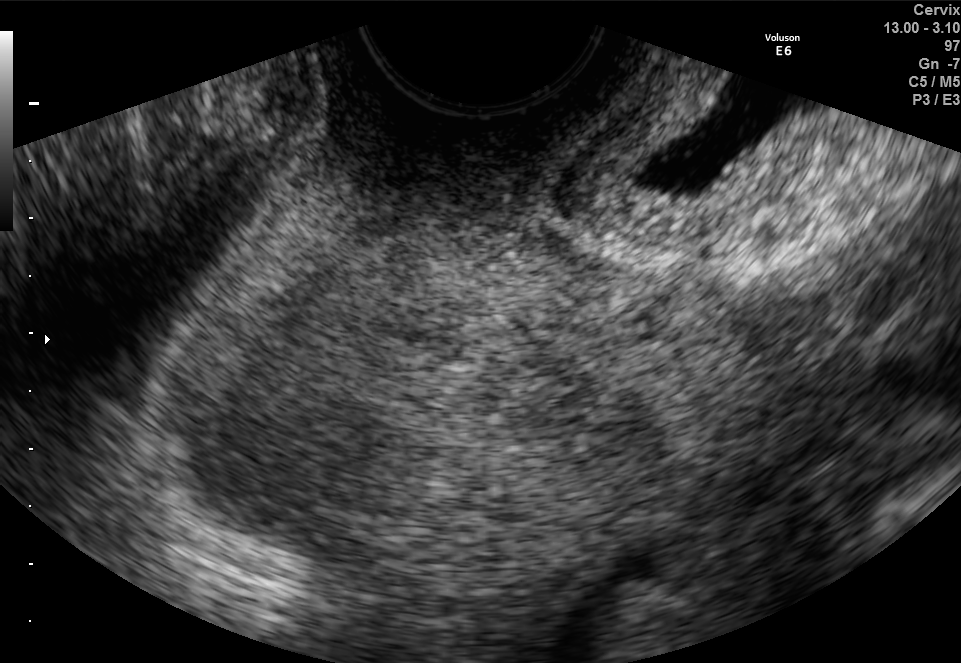
Identify the standard plane in this ultrasound image: fetal abdomen, fetal brain, fetal femur, fetal thorax, maternal cervix, or other. If it's fetal brain and one of the three standard brain planes (trans-thalamic, trans-cerebellum, trans-ventricular), name which.

Maternal cervix